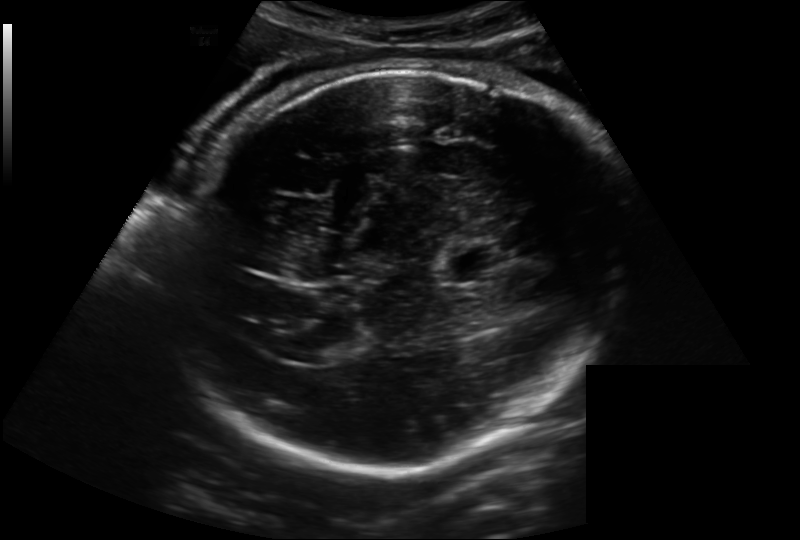
Estimate the fetal head circumference from this 2D ultrasound. Image width: 177.2 mm.

Head circumference: 299.1 mm.